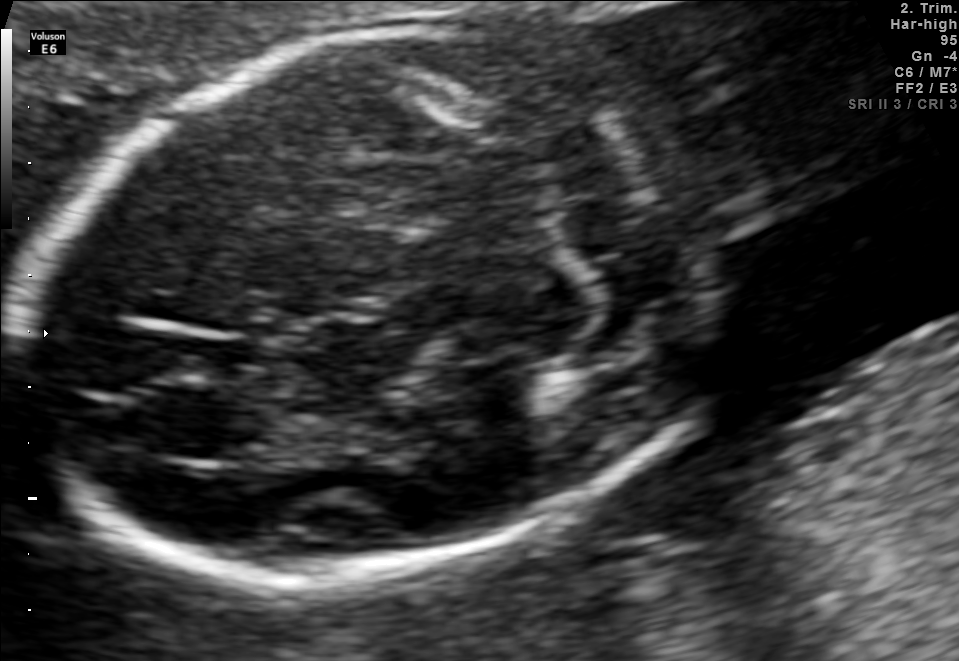
Fetal brain, trans-cerebellum plane. Where is the fetal head?

Head bounding box: [24,24,723,581]